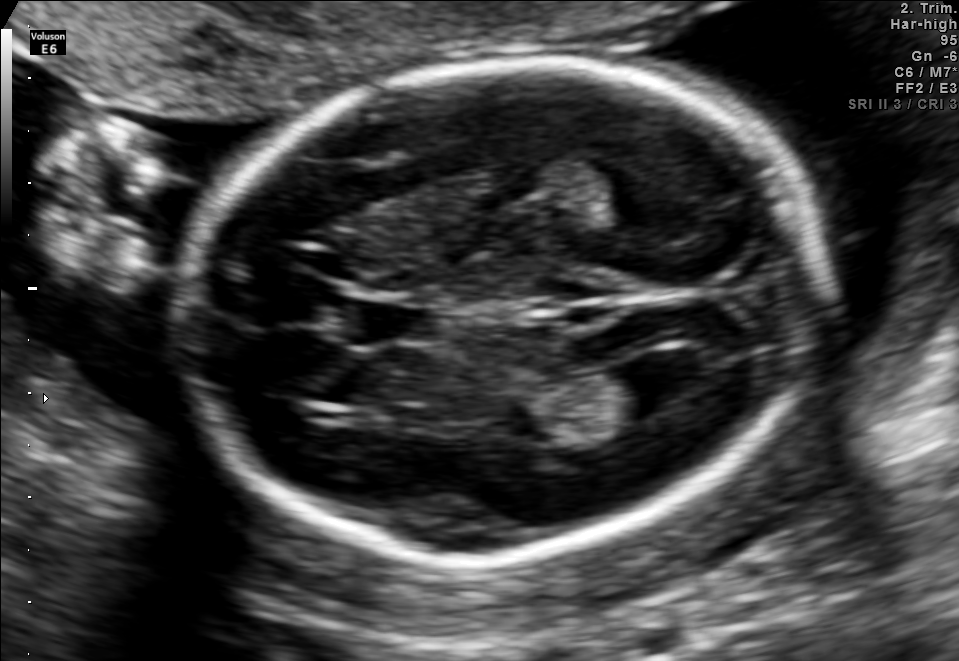
Fetal brain, trans-ventricular plane. Locate the fetal head.

Head: [167,46,844,571]